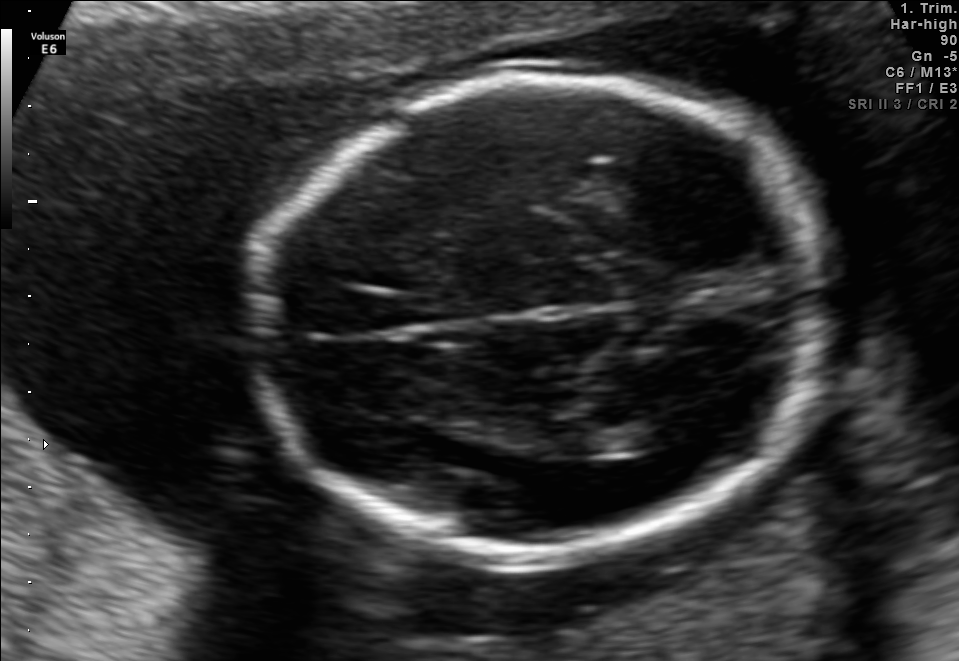
In this fetal brain, trans-thalamic plane, give the bounding box of the lateral ventricle.

[625,405,703,456]